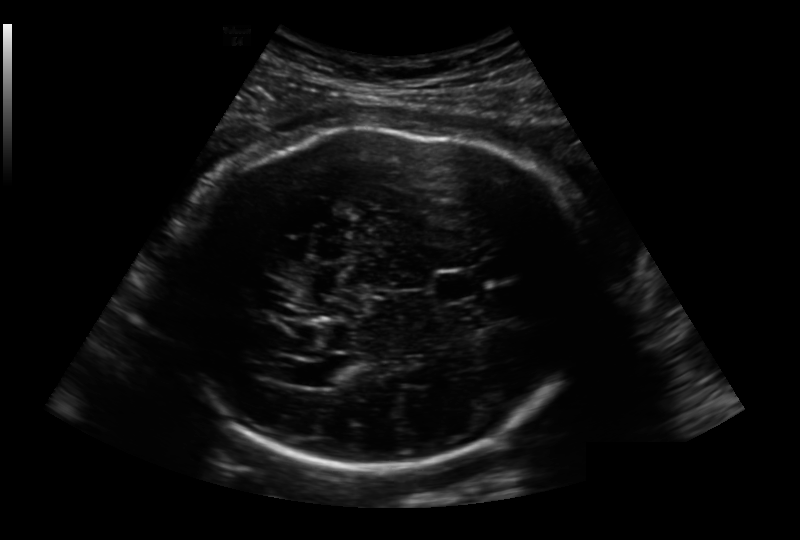
From this fetal ultrasound, estimate the head circumference (image width 188.6 mm).

Head circumference: 292.1 mm.